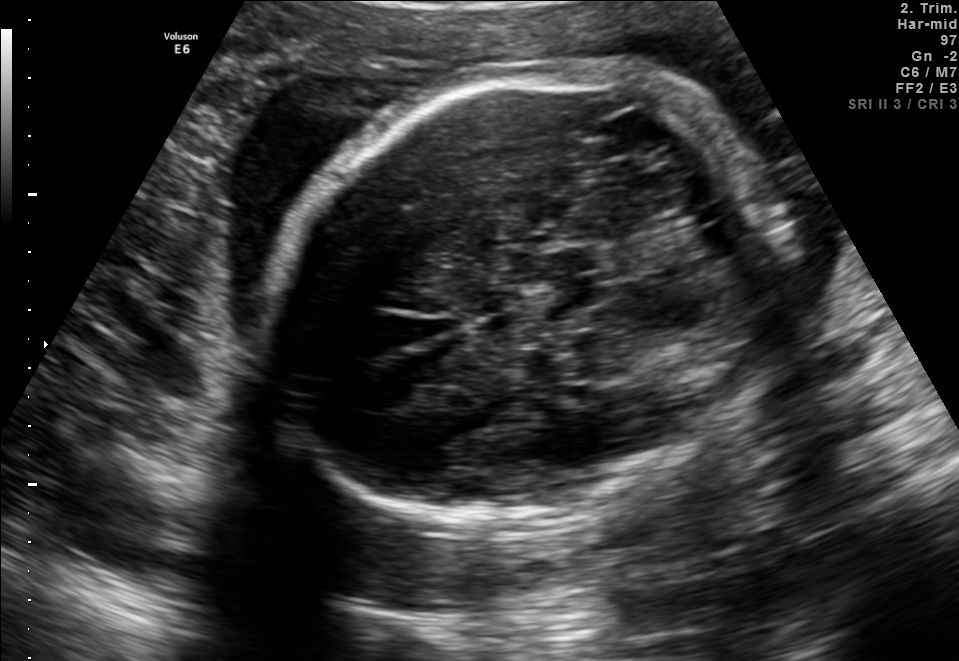
Fetal brain, trans-cerebellum plane. Locate the fetal head.

Head: [266,73,779,524]